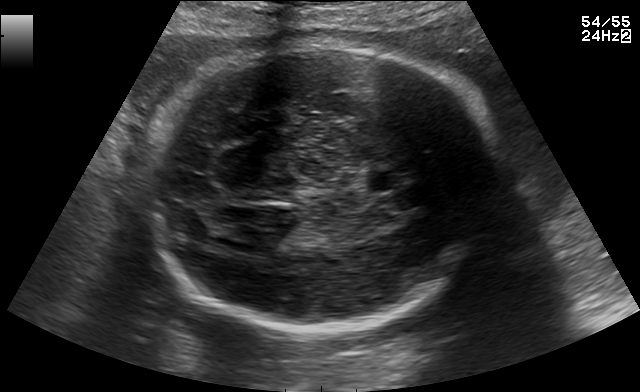
Fetal brain, trans-thalamic plane. Locate the fetal head.

Head: [138,46,507,325]